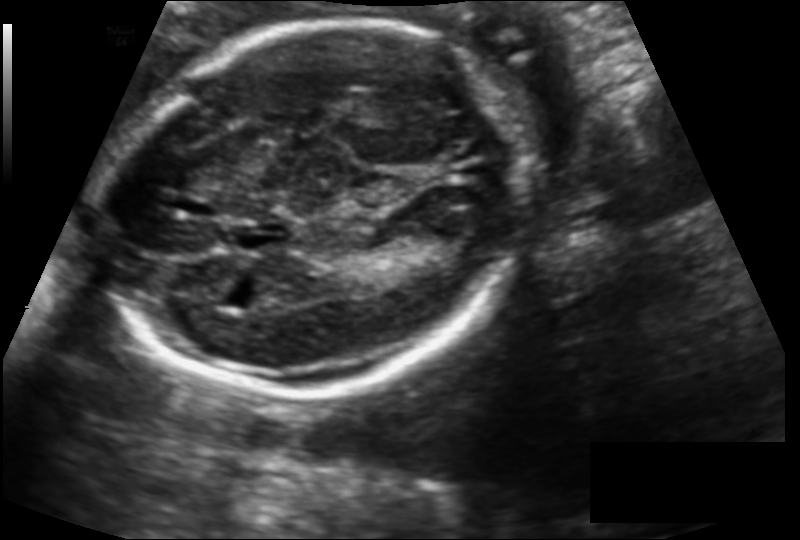
Fetal head ultrasound. Image width: 106.3 mm. Locate the fetal head.

Head: [100,20,535,392]